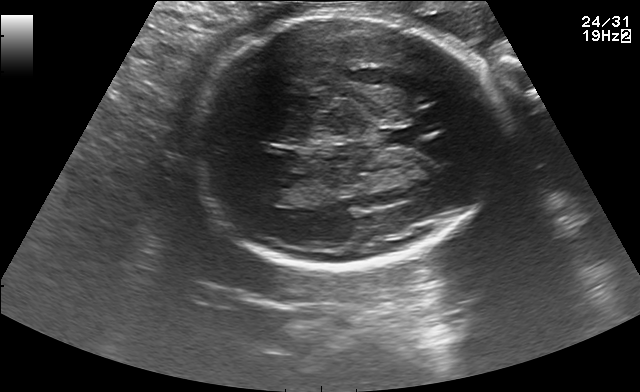
In this fetal brain, trans-thalamic plane, give the bounding box of the lateral ventricle.

[253,179,301,207]